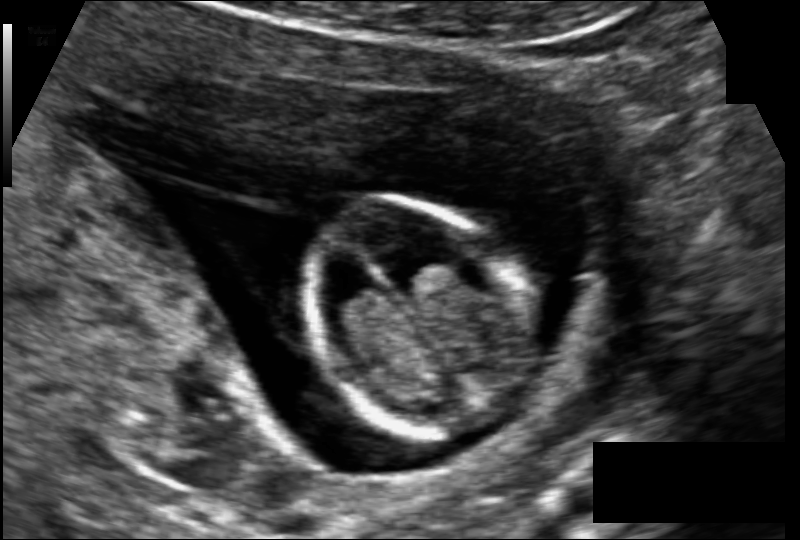
Estimate the fetal head circumference from this 2D ultrasound. Image width: 81.3 mm.

Head circumference: 76.6 mm.